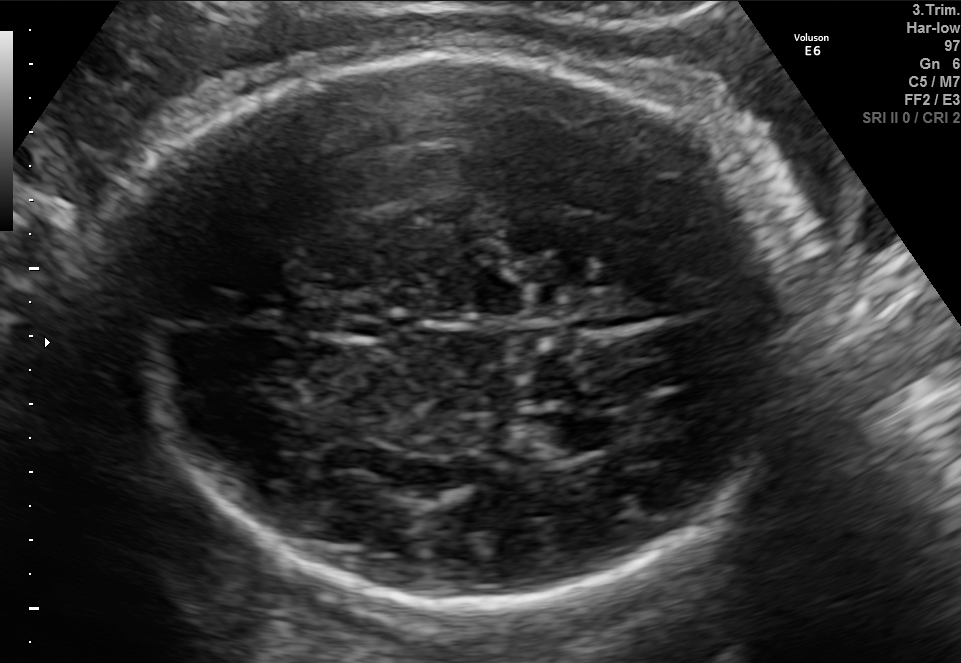
Classify this ultrasound image as one of these — fetal abdomen, fetal brain, fetal femur, fetal thorax, maternal cervix, or other. If it's fetal brain and one of the three standard brain planes (trans-thalamic, trans-cerebellum, trans-ventricular), name which.

Fetal brain (trans-thalamic plane)